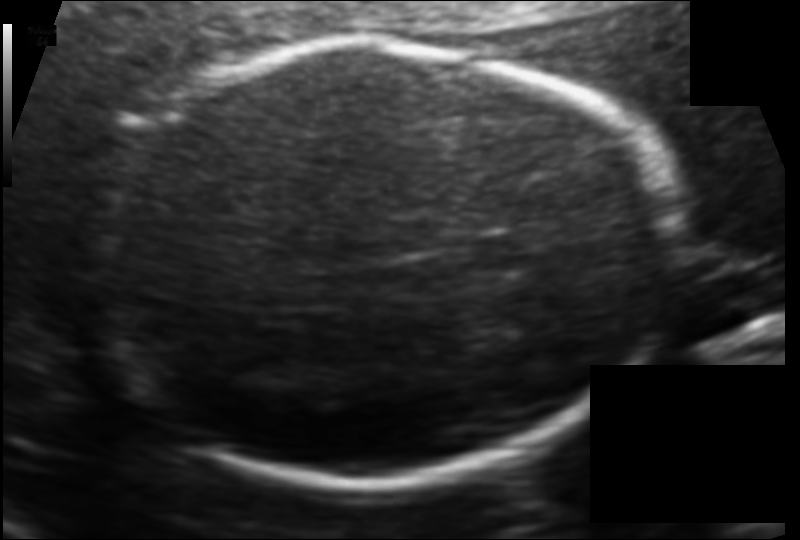
Measure the fetal head circumference shown in this ultrasound image. Image width: 91.1 mm.

Head circumference: 187.5 mm.